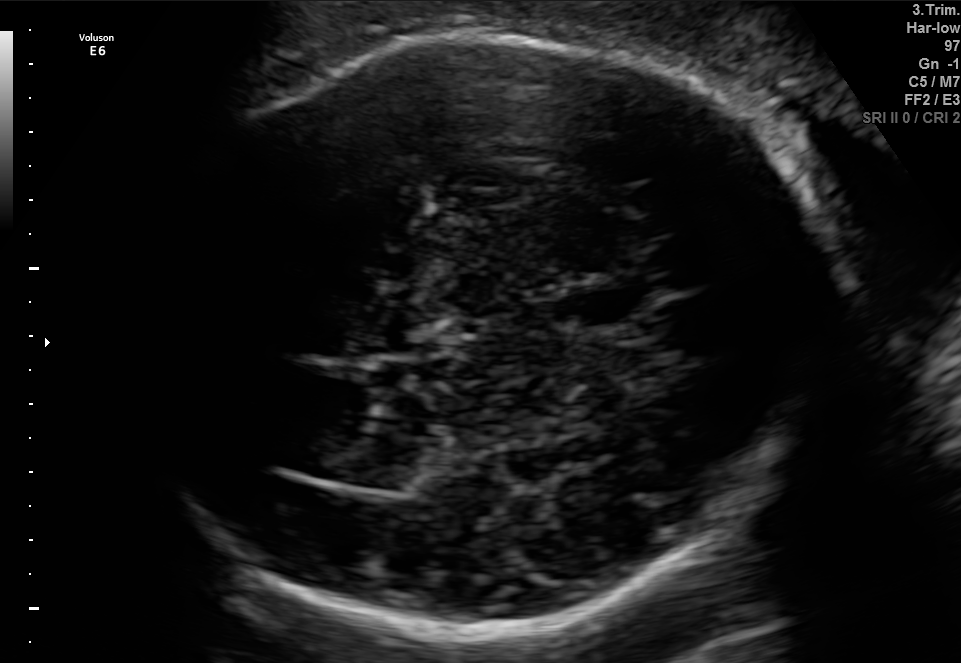
Fetal brain, trans-thalamic plane. Where is the cavum septum pellucidum?

CSP bounding box: [549,273,655,336]